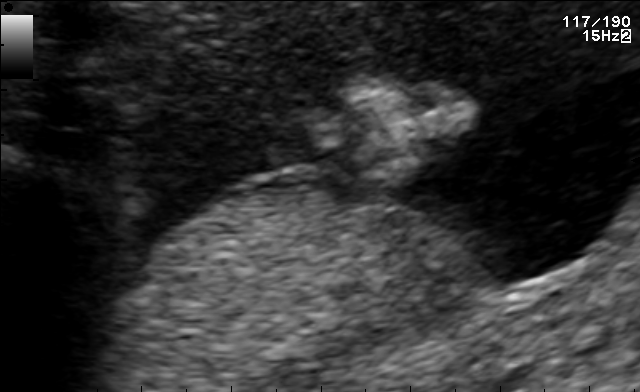
Classify this ultrasound image as one of these — fetal abdomen, fetal brain, fetal femur, fetal thorax, maternal cervix, or other. If it's fetal brain and one of the three standard brain planes (trans-thalamic, trans-cerebellum, trans-ventricular), name which.

Other